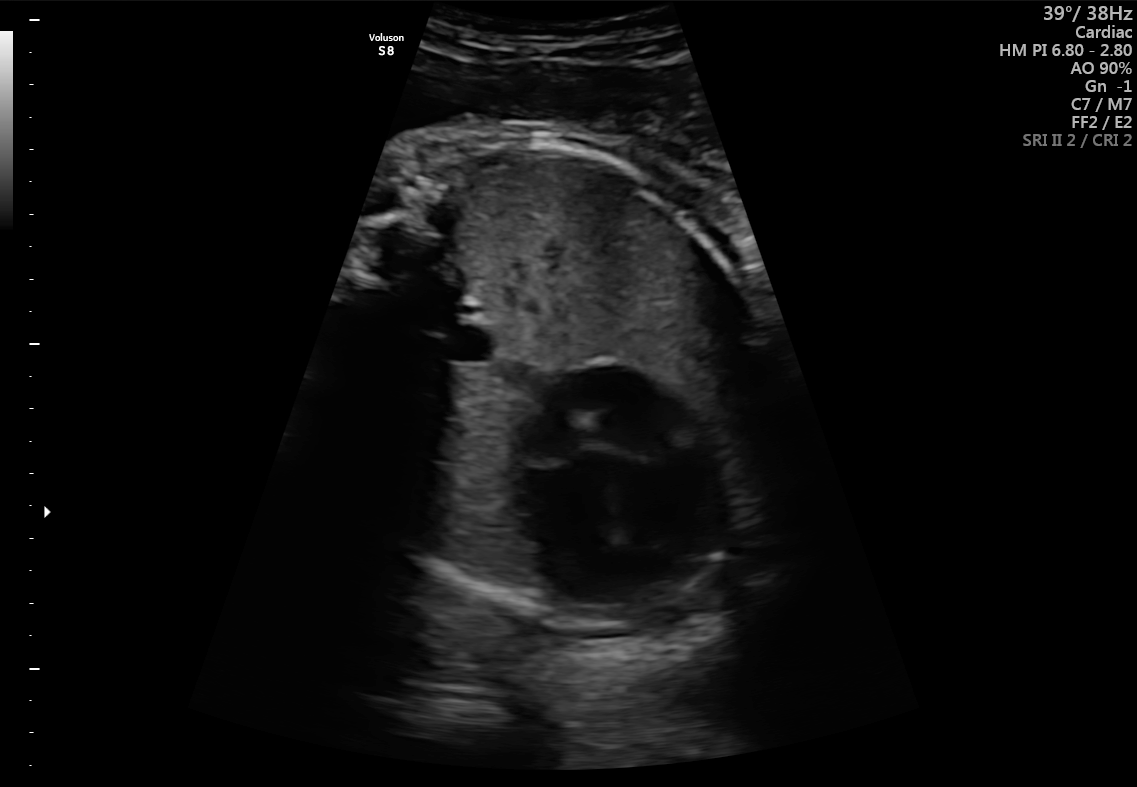
This is a 2D ultrasound frame. Does it show fetal abdomen, fetal brain, fetal femur, fetal thorax, maternal cervix, or other? If it's fetal brain and one of the three standard brain planes (trans-thalamic, trans-cerebellum, trans-ventricular), name which.

Fetal thorax